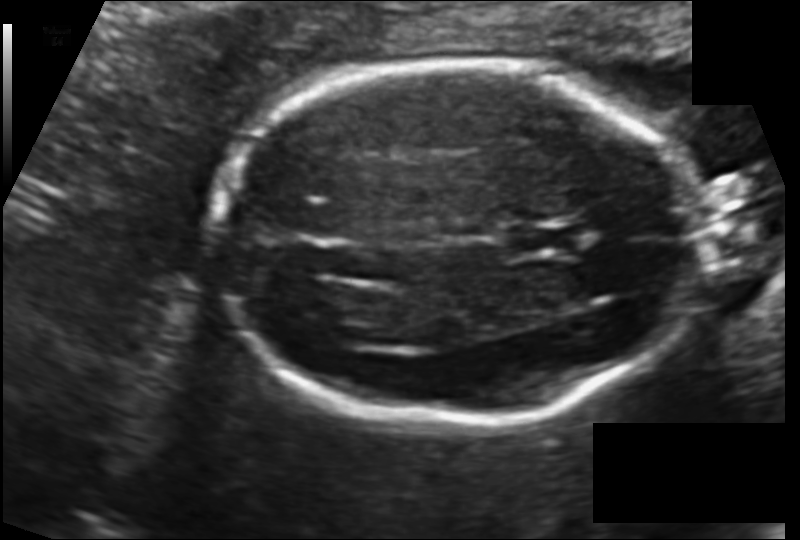
Fetal head ultrasound. Image width: 98.3 mm. Give [x1,y1,x2,y2] bounding boxes for each visible structure among: fetal head, CSP, LV.

Head: [212,65,707,428]
CSP: [505,221,579,260]
Lateral ventricle: [286,278,369,338]